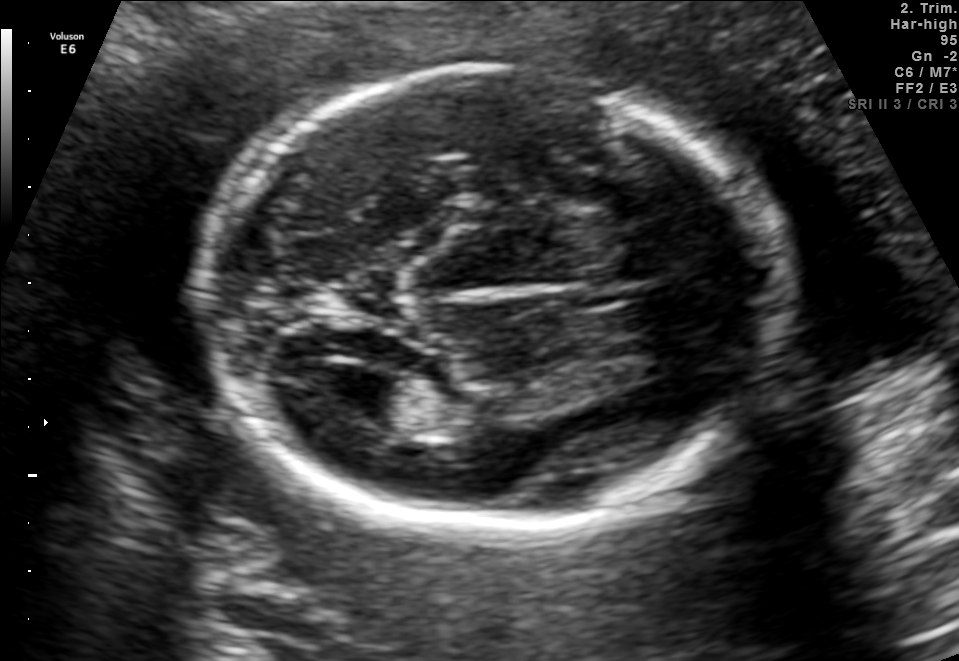
Fetal brain, trans-ventricular plane. Locate the fetal head.

Head: [186,61,807,532]